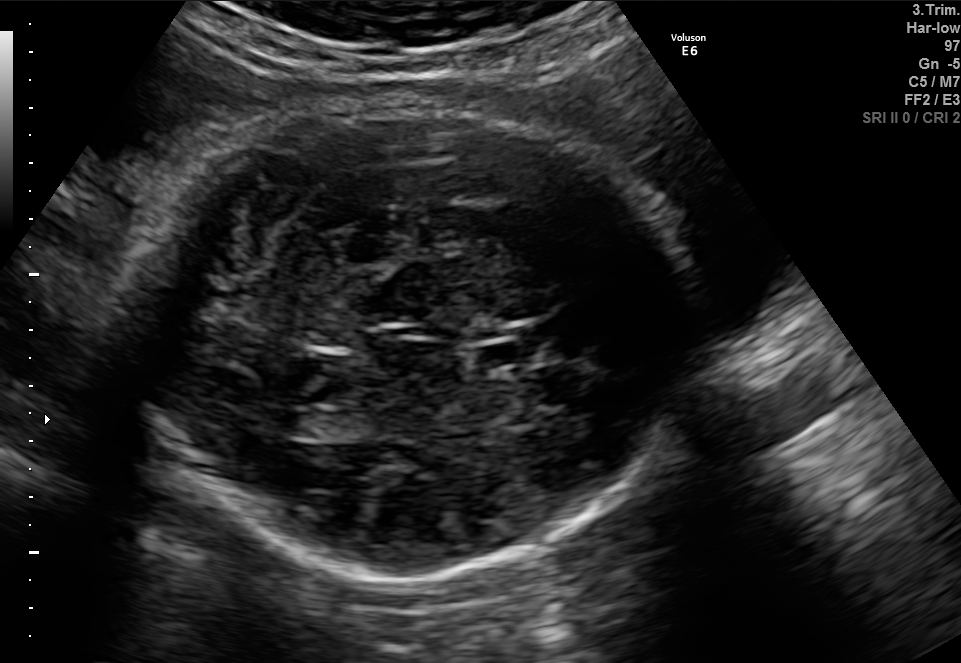
In this fetal brain, trans-ventricular plane, give the bounding box of the lateral ventricle.

[262,409,310,436]